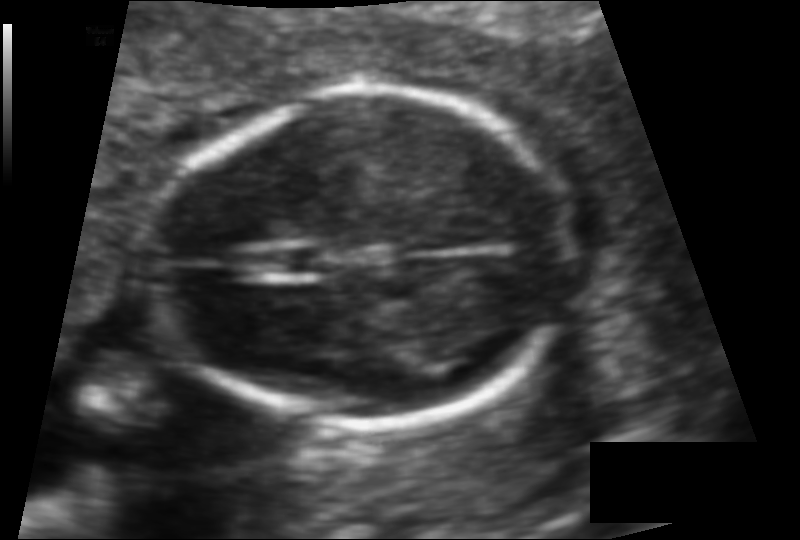
Fetal head ultrasound. Image width: 75.5 mm. Where is the cavum septum pellucidum?

CSP bounding box: [269,248,332,273]